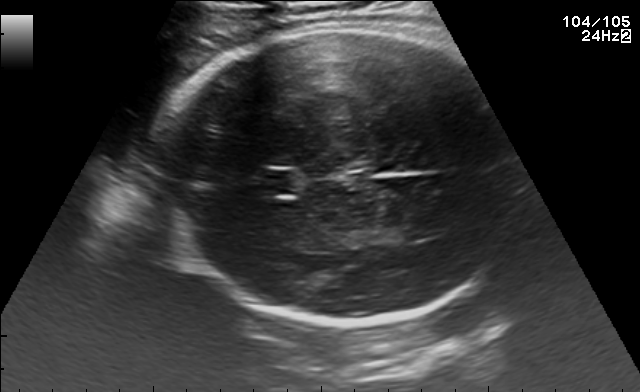
Fetal brain, trans-thalamic plane. Locate the cavum septum pellucidum.

CSP: [254,169,295,195]